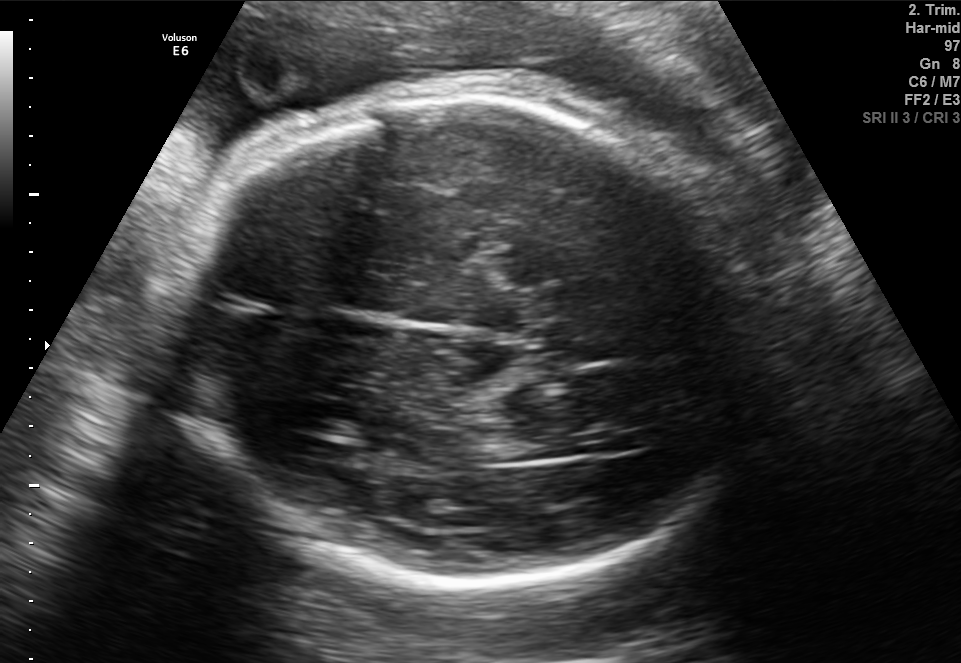
In this fetal brain, trans-thalamic plane, give bounding boxes for the head outline, cavum septum pellucidum (CSP), and lateral ventricle (LV), where visible.

Head: [191,103,766,588]